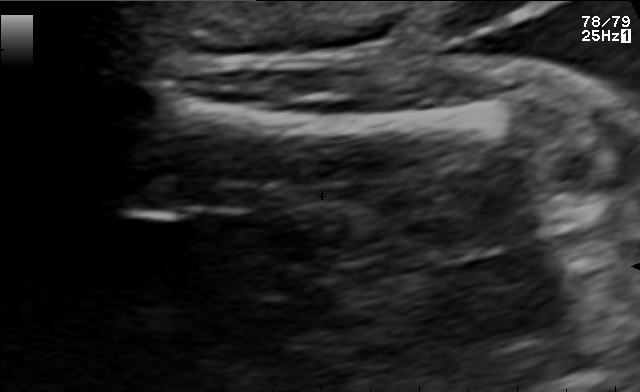
Classify this ultrasound image as one of these — fetal abdomen, fetal brain, fetal femur, fetal thorax, maternal cervix, or other. If it's fetal brain and one of the three standard brain planes (trans-thalamic, trans-cerebellum, trans-ventricular), name which.

Fetal femur